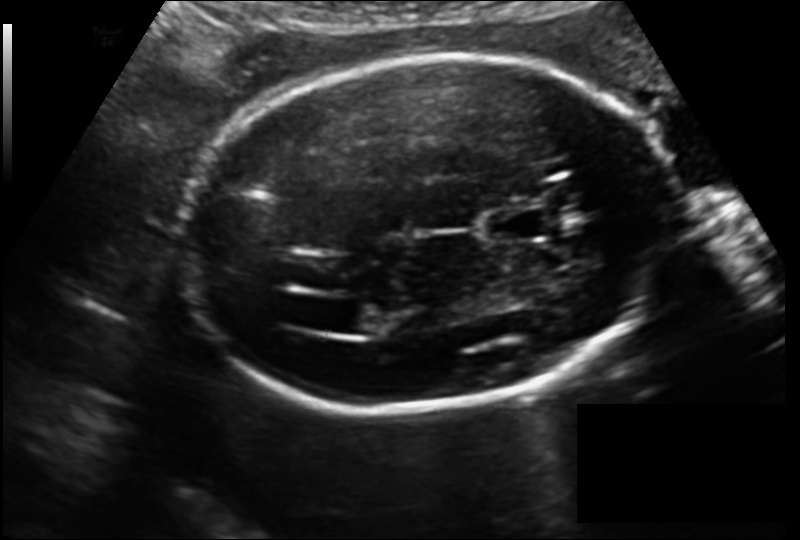
Estimate the fetal head circumference from this 2D ultrasound.

Head circumference: 209.2 mm (image width 120.3 mm).